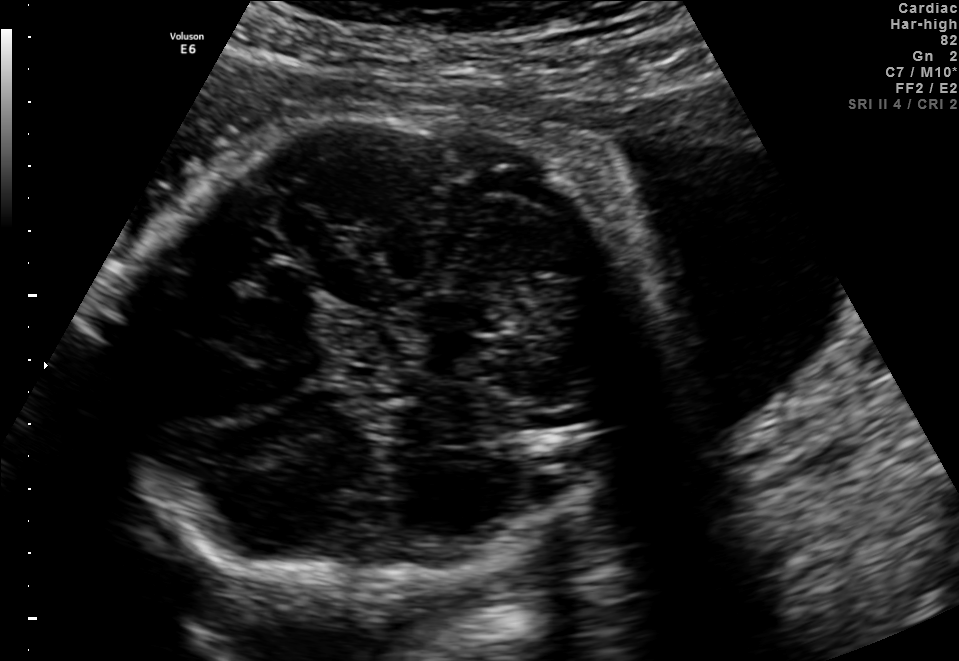
Fetal brain, trans-thalamic plane. Locate the fetal head and, if visible, the cavum septum pellucidum (CSP) and lateral ventricle (LV). Give bounding boxes as [x1,y1,x2,y2].

Head: [116,99,637,608]